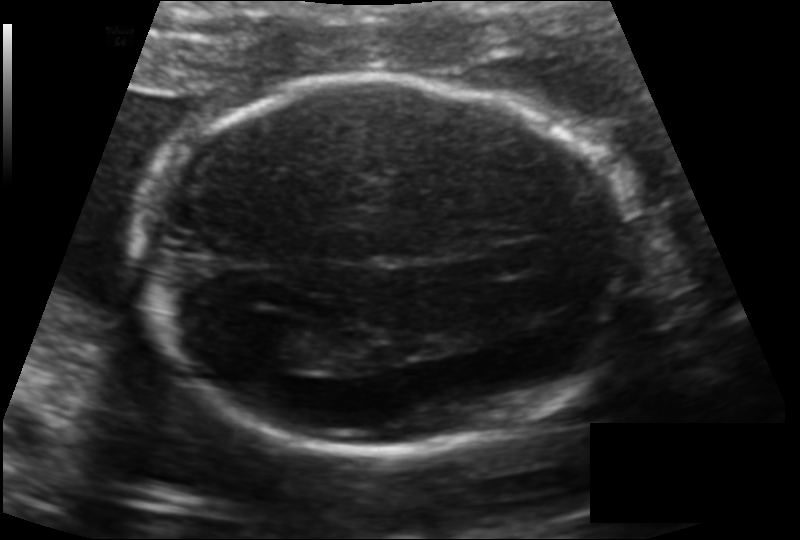
Fetal head ultrasound. Image width: 107.0 mm. Where is the lateral ventricle?

Lateral ventricle bounding box: [249,317,331,372]